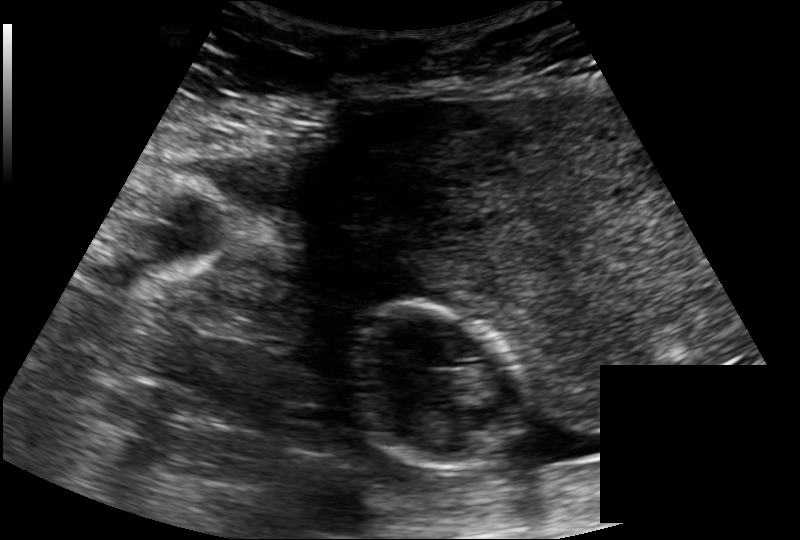
Estimate the fetal head circumference from this 2D ultrasound.

Head circumference: 98.2 mm (image width 136.5 mm).